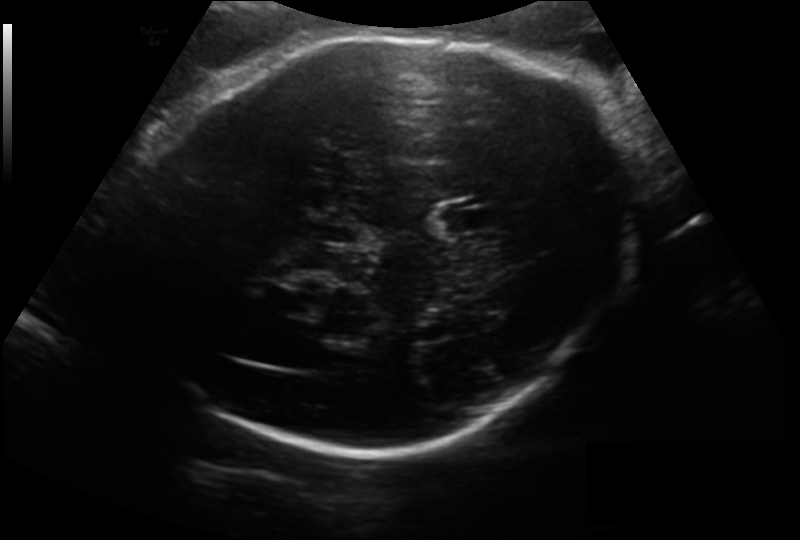
Estimate the fetal head circumference from this 2D ultrasound.

Head circumference: 294.9 mm (image width 160.1 mm).